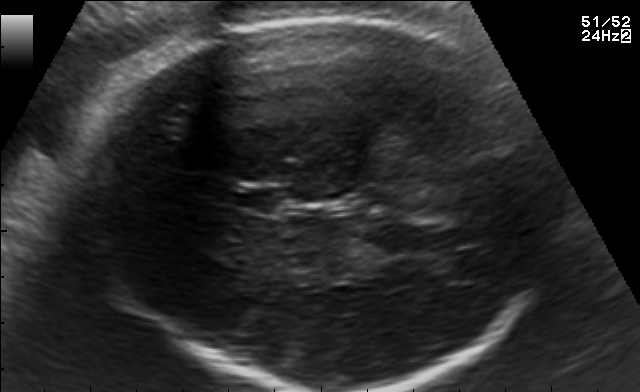
Fetal brain, trans-thalamic plane. Locate the cavum septum pellucidum.

CSP: [227,185,281,216]